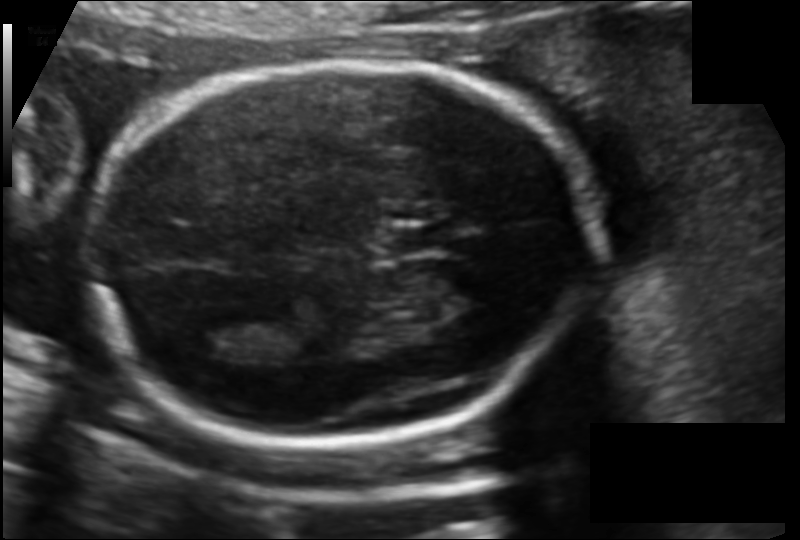
Fetal head ultrasound. Image width: 96.2 mm. Where is the fetal head?

Head bounding box: [85,64,600,440]